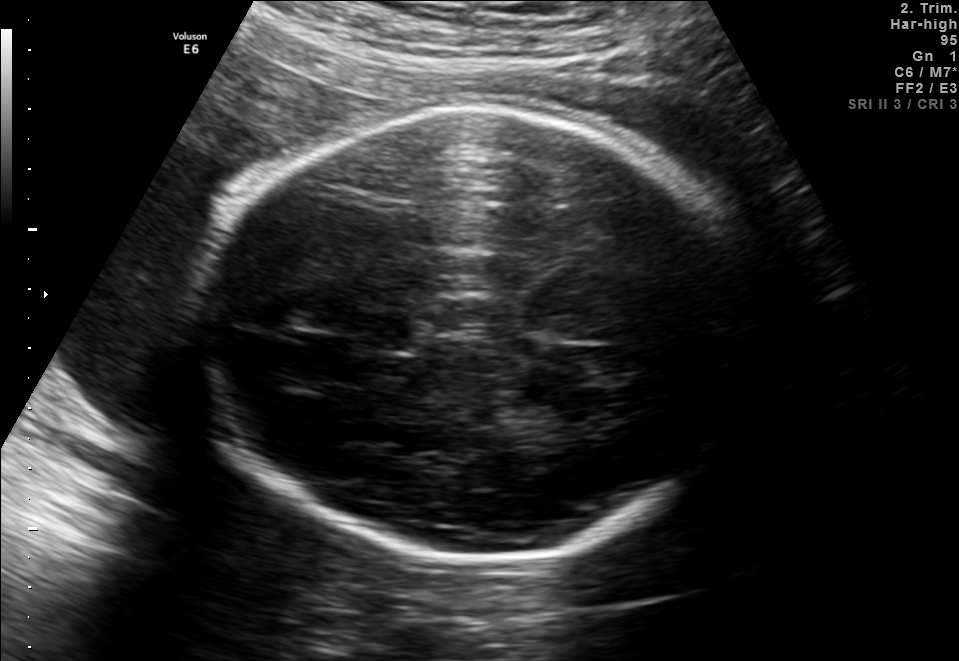
Fetal brain, trans-thalamic plane. Where is the fetal head?

Head bounding box: [201,110,756,567]